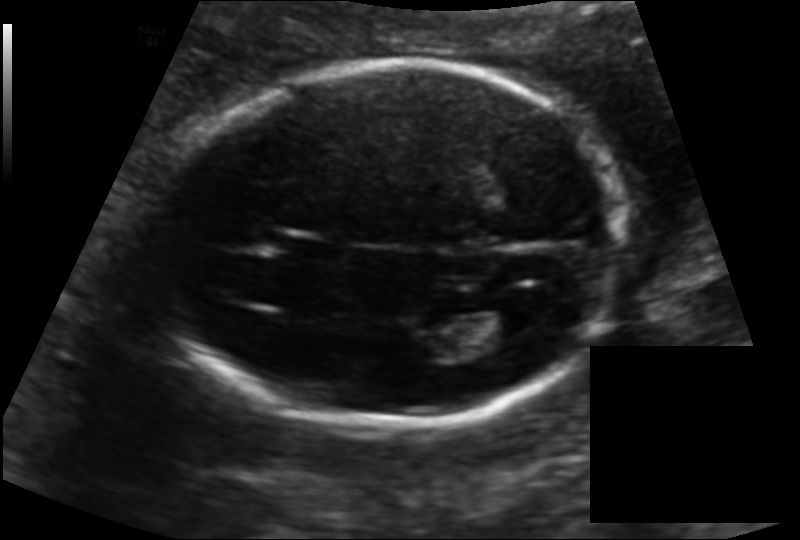
Fetal head ultrasound. Image width: 110.8 mm. Locate the fetal head.

Head: [163,64,619,426]